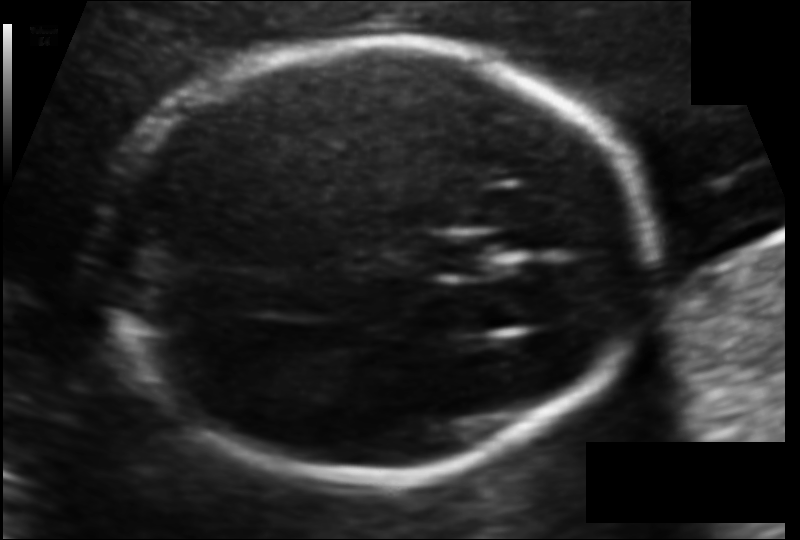
From this fetal ultrasound, estimate the head circumference (image width 83.5 mm).

Head circumference: 167.4 mm.